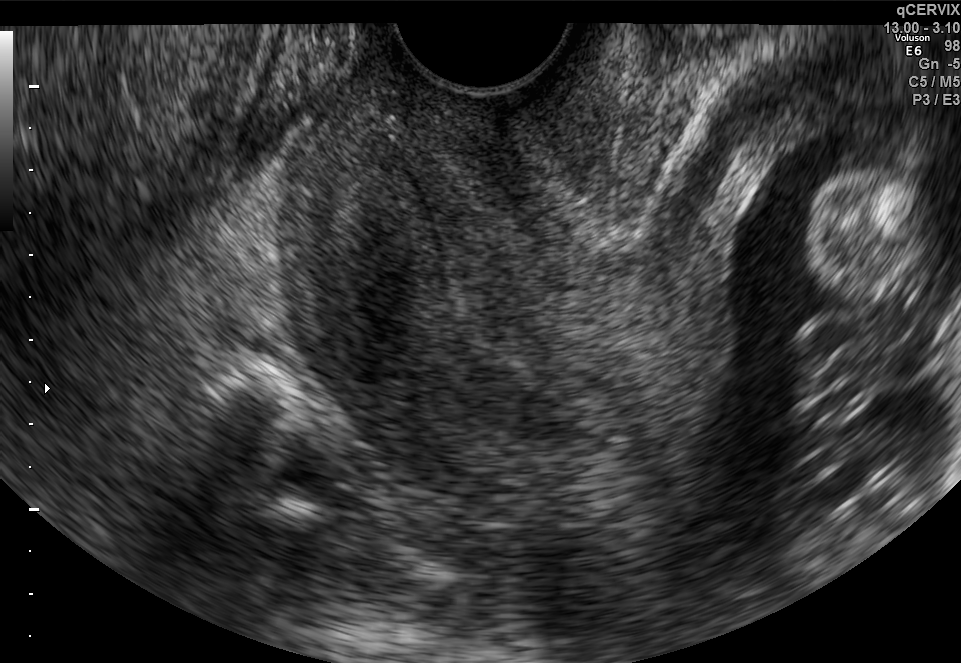
Which standard ultrasound plane is shown: fetal abdomen, fetal brain, fetal femur, fetal thorax, maternal cervix, or other? If it's fetal brain and one of the three standard brain planes (trans-thalamic, trans-cerebellum, trans-ventricular), name which.

Maternal cervix